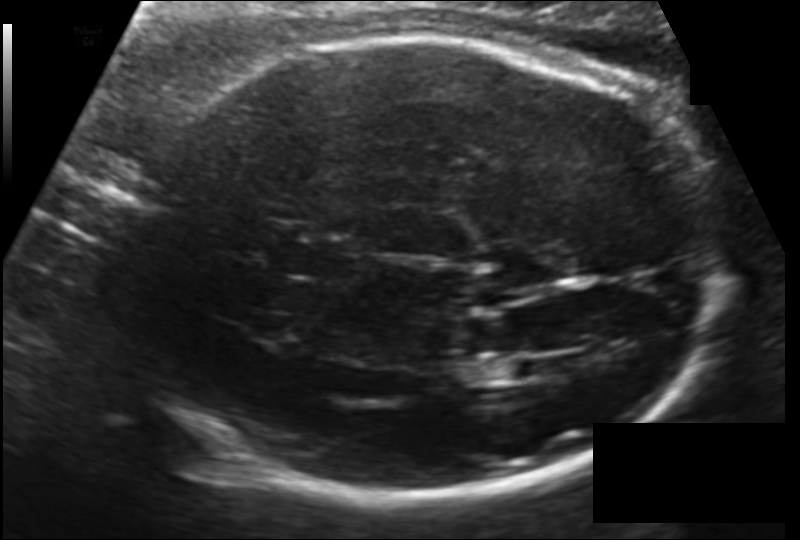
Estimate the fetal head circumference from this 2D ultrasound. Image width: 120.6 mm.

Head circumference: 258.8 mm.